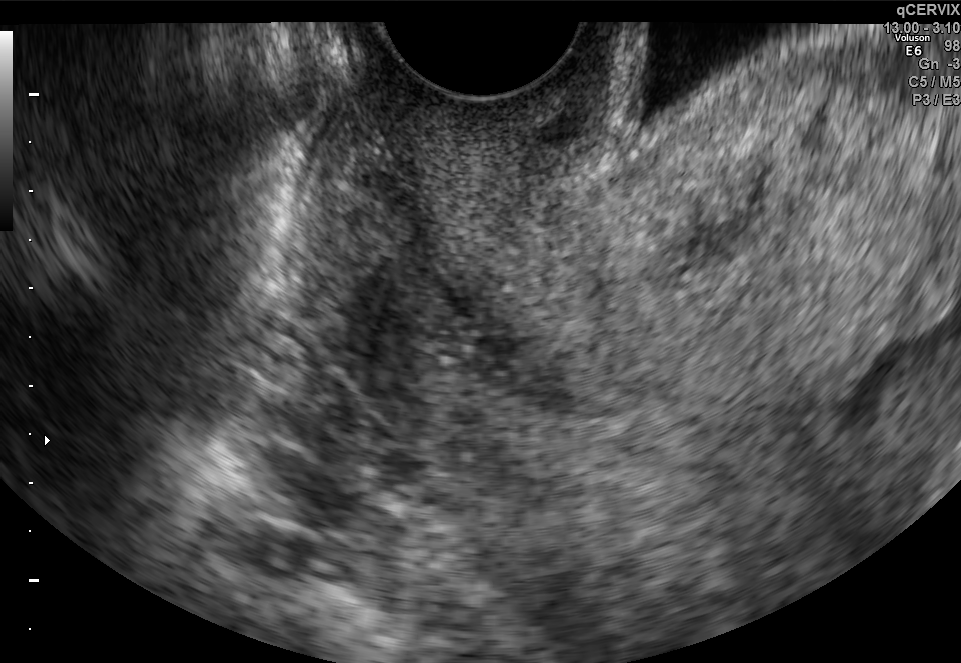
Classify this ultrasound image as one of these — fetal abdomen, fetal brain, fetal femur, fetal thorax, maternal cervix, or other. If it's fetal brain and one of the three standard brain planes (trans-thalamic, trans-cerebellum, trans-ventricular), name which.

Maternal cervix